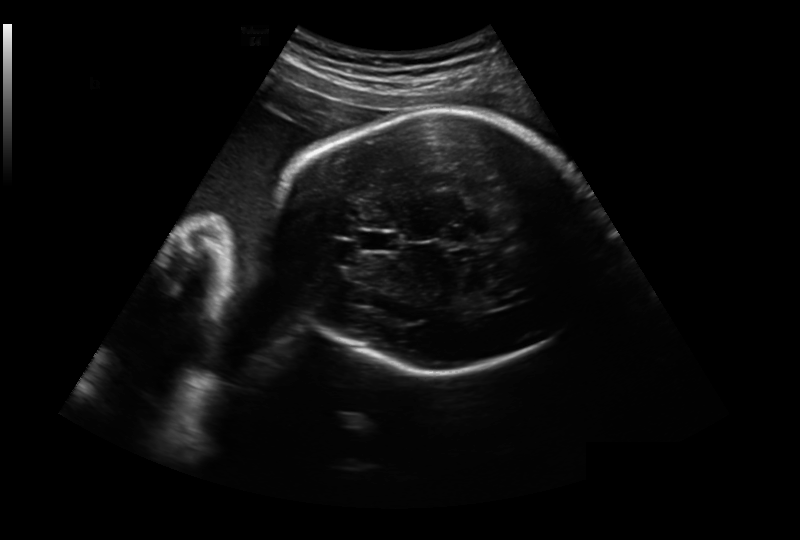
Fetal head ultrasound. Image width: 224.7 mm. Locate the cavum septum pellucidum.

CSP: [357,228,402,255]